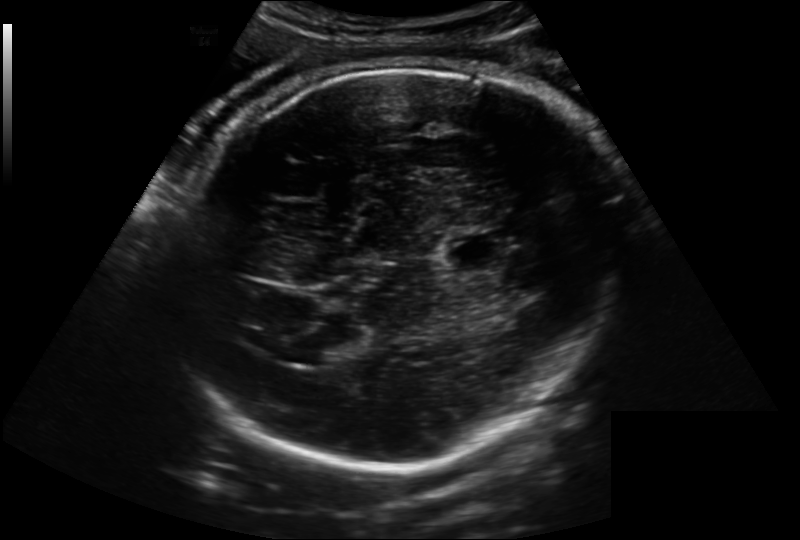
What is the fetal head circumference? Image width is 177.3 mm.

306.9 mm